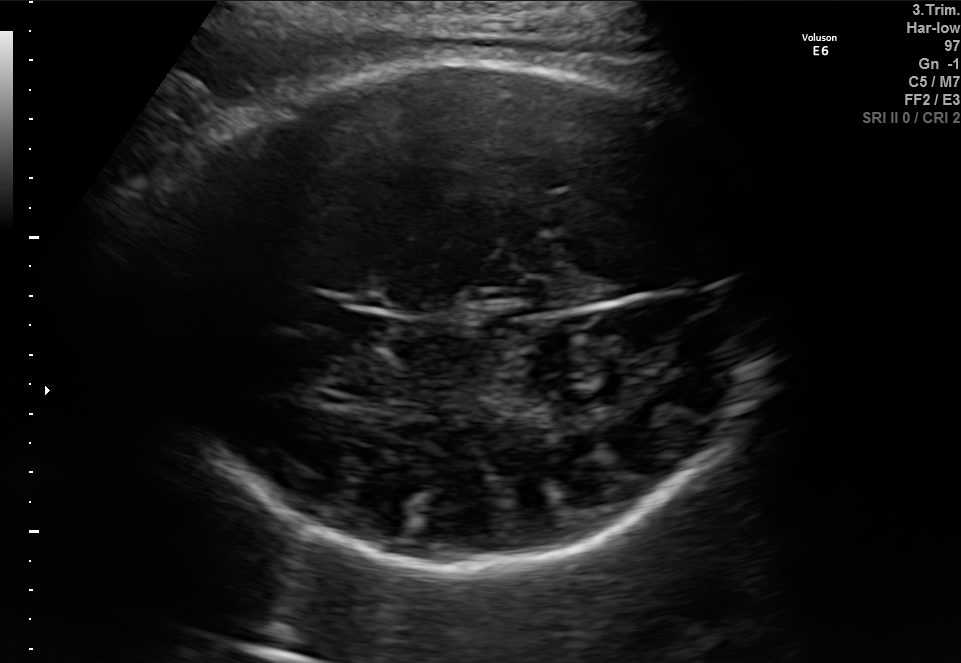
Fetal brain, trans-thalamic plane. Locate the fetal head.

Head: [143,63,782,566]